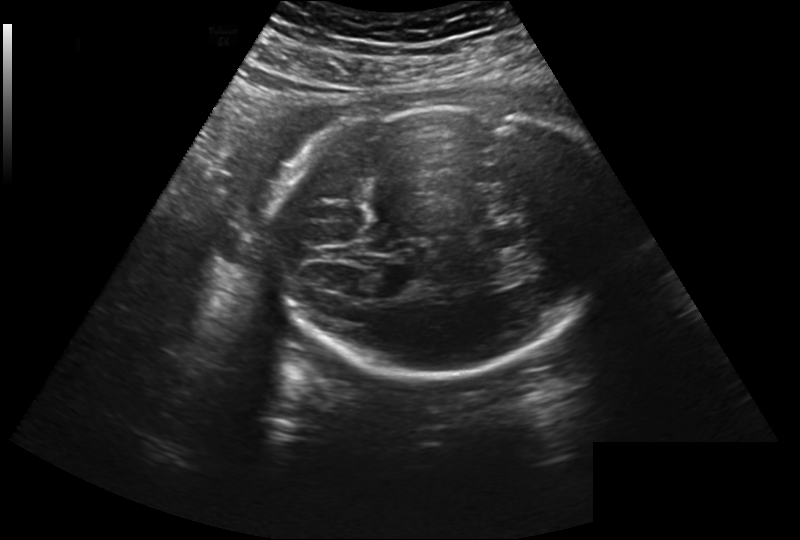
Fetal head ultrasound. Image width: 208.3 mm. Where is the lateral ventricle?

Lateral ventricle bounding box: [320,263,372,298]